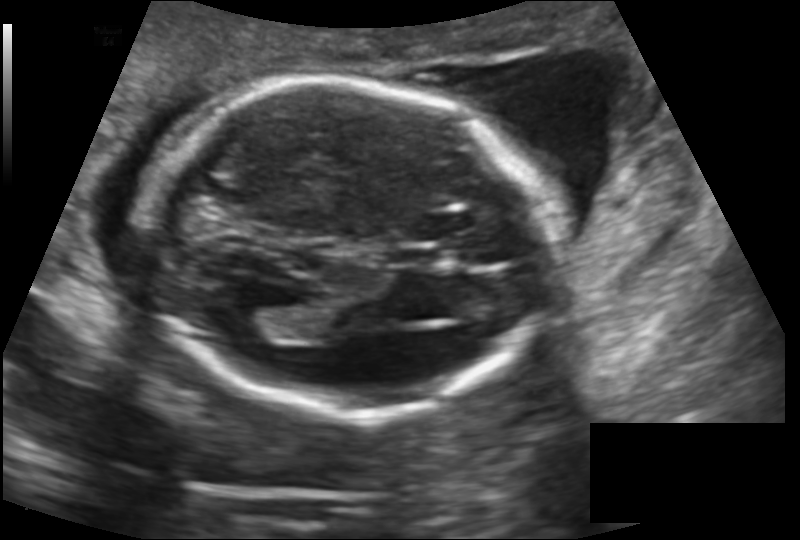
Fetal head ultrasound. Image width: 116.4 mm. Where is the fetal head?

Head bounding box: [141,80,547,414]